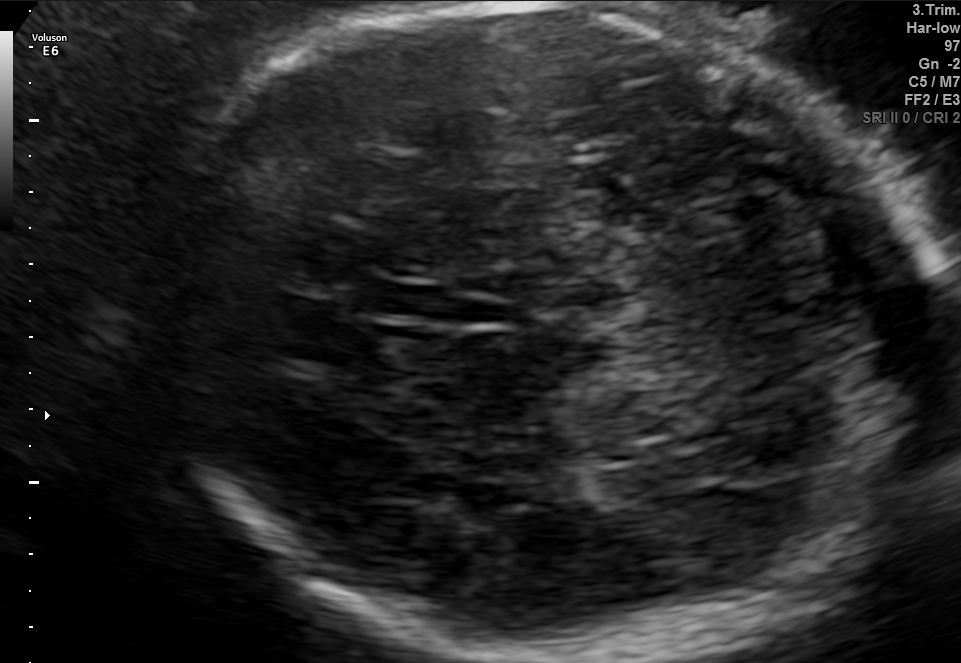
In this fetal brain, trans-thalamic plane, give the bounding box of the cavum septum pellucidum.

[357,279,450,320]